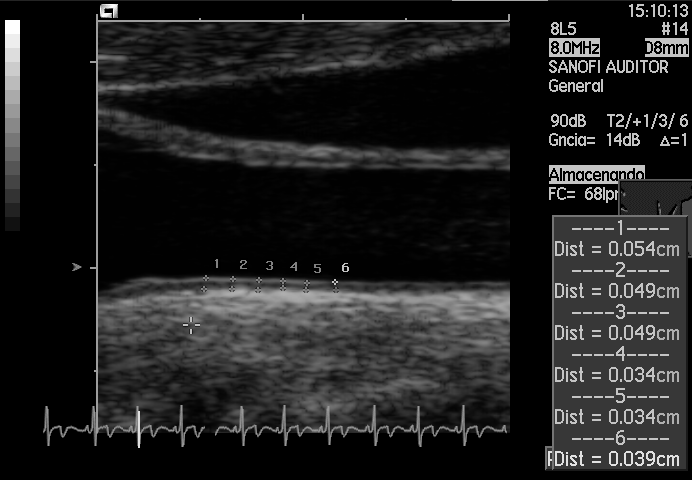
Classify this ultrasound image as one of these — fetal abdomen, fetal brain, fetal femur, fetal thorax, maternal cervix, or other. If it's fetal brain and one of the three standard brain planes (trans-thalamic, trans-cerebellum, trans-ventricular), name which.

Other